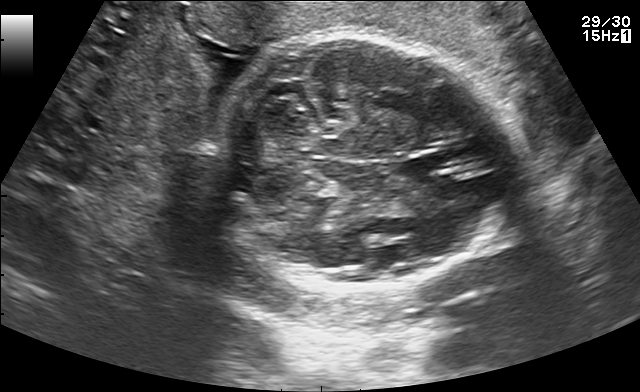
Fetal brain, trans-cerebellum plane. Locate the fetal head.

Head: [216,33,505,291]